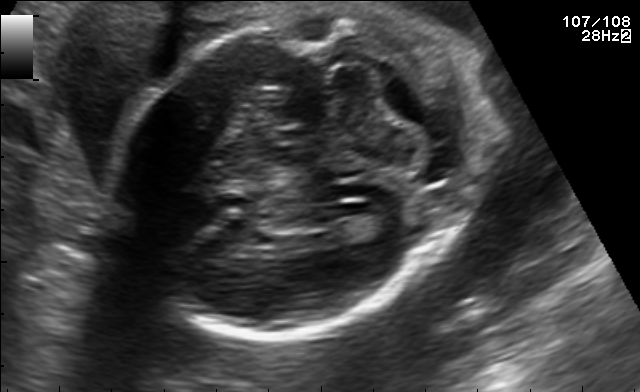
Fetal brain, trans-cerebellum plane. Where is the fetal head?

Head bounding box: [113,8,489,334]